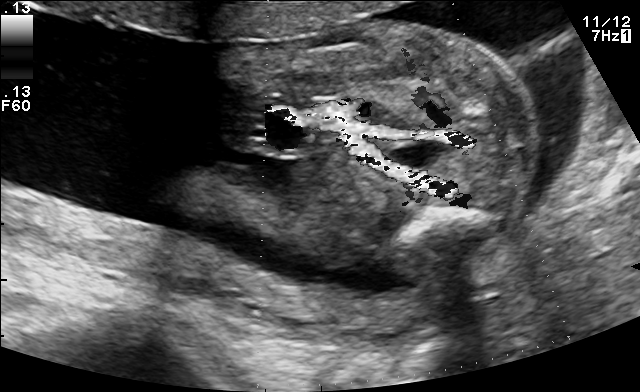
Which standard ultrasound plane is shown: fetal abdomen, fetal brain, fetal femur, fetal thorax, maternal cervix, or other? If it's fetal brain and one of the three standard brain planes (trans-thalamic, trans-cerebellum, trans-ventricular), name which.

Other